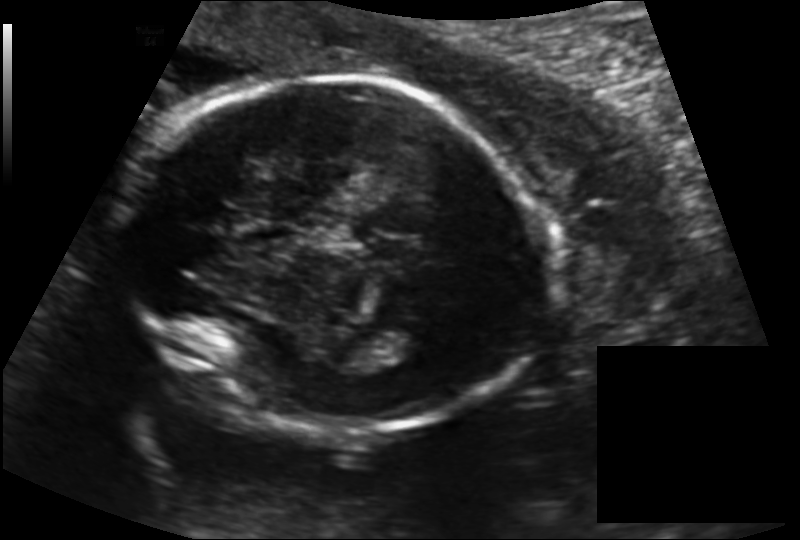
Measure the fetal head circumference shown in this ultrasound image. Image width: 116.1 mm.

Head circumference: 187.2 mm.